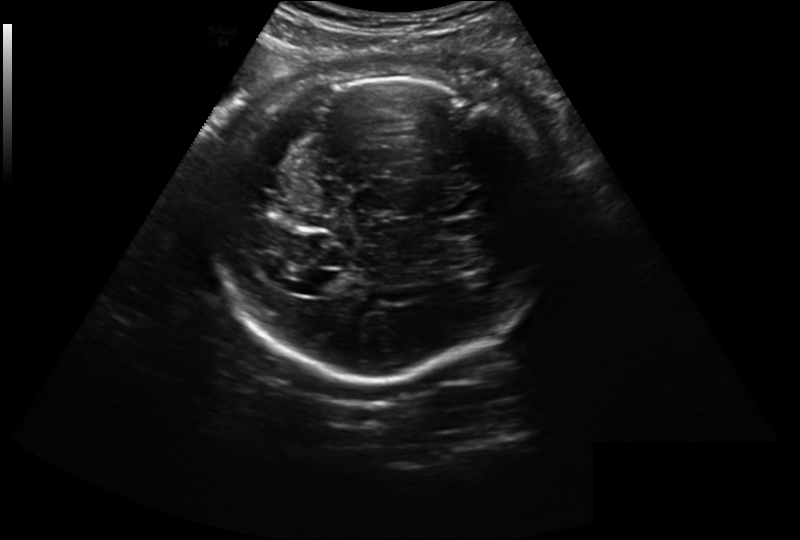
Fetal head ultrasound. Image width: 208.4 mm. Locate the fetal head and, if visible, the cavum septum pellucidum (CSP) and lateral ventricle (LV). Give bounding boxes as [x1,y1,x2,y2].

Head: [219,74,546,381]
CSP: [441,219,477,237]
Lateral ventricle: [310,271,347,294]